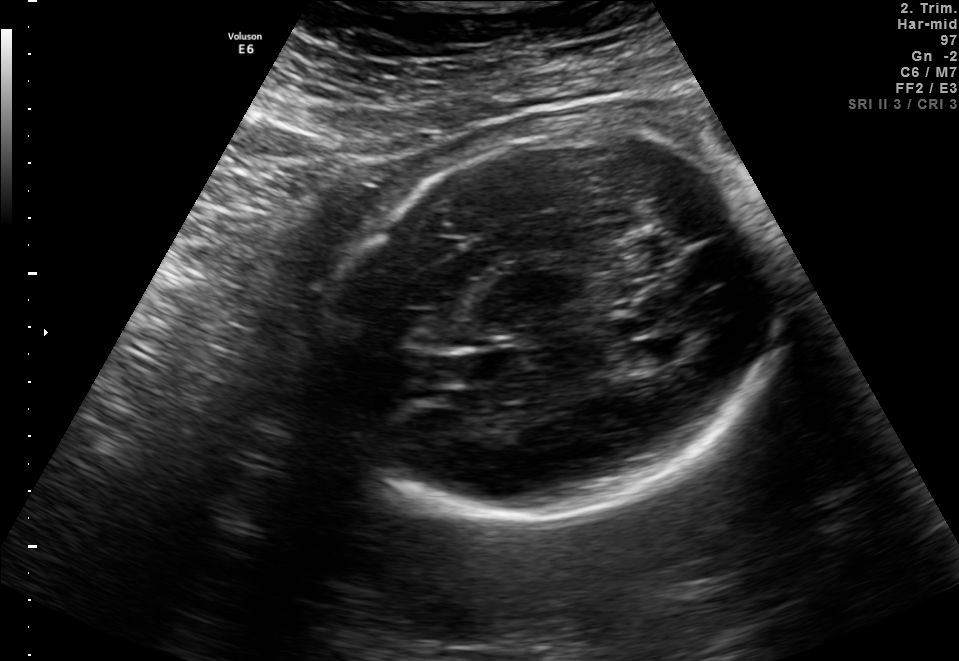
Fetal brain, trans-ventricular plane. Locate the fetal head and, if visible, the cavum septum pellucidum (CSP) and lateral ventricle (LV). Give bounding boxes as [x1,y1,x2,y2].

Head: [317,127,790,526]